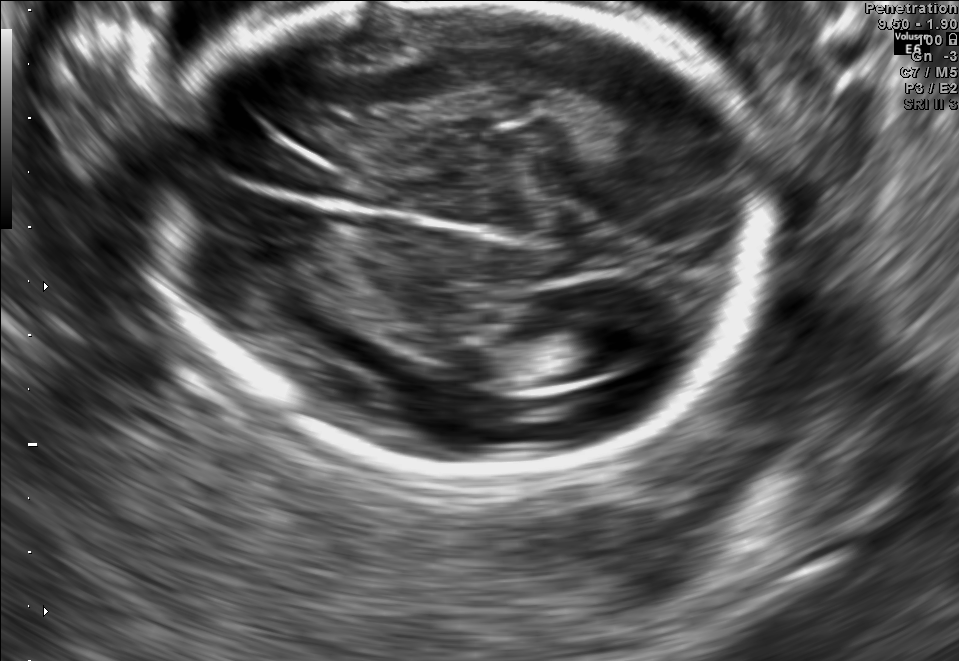
In this fetal brain, trans-ventricular plane, give the bounding box of the lateral ventricle.

[554,306,652,382]